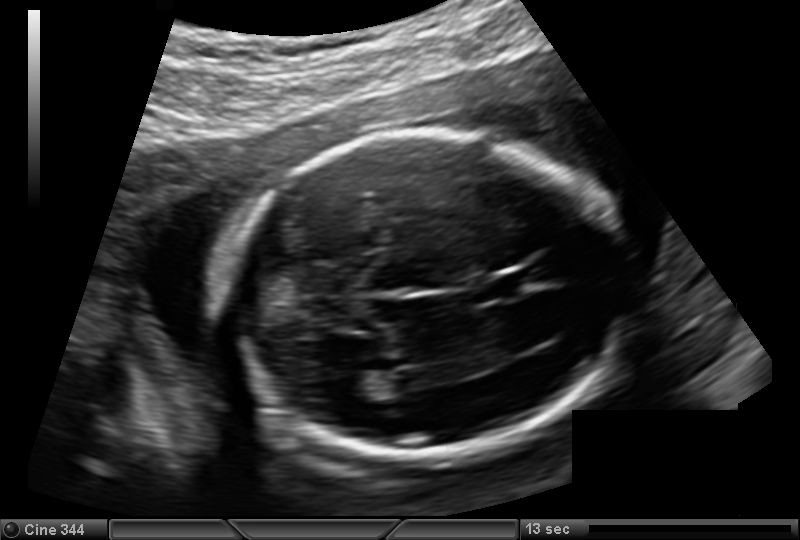
In this fetal head ultrasound, give the bounding box of the cavum septum pellucidum. Image width: 115.3 mm.

[477,266,534,306]